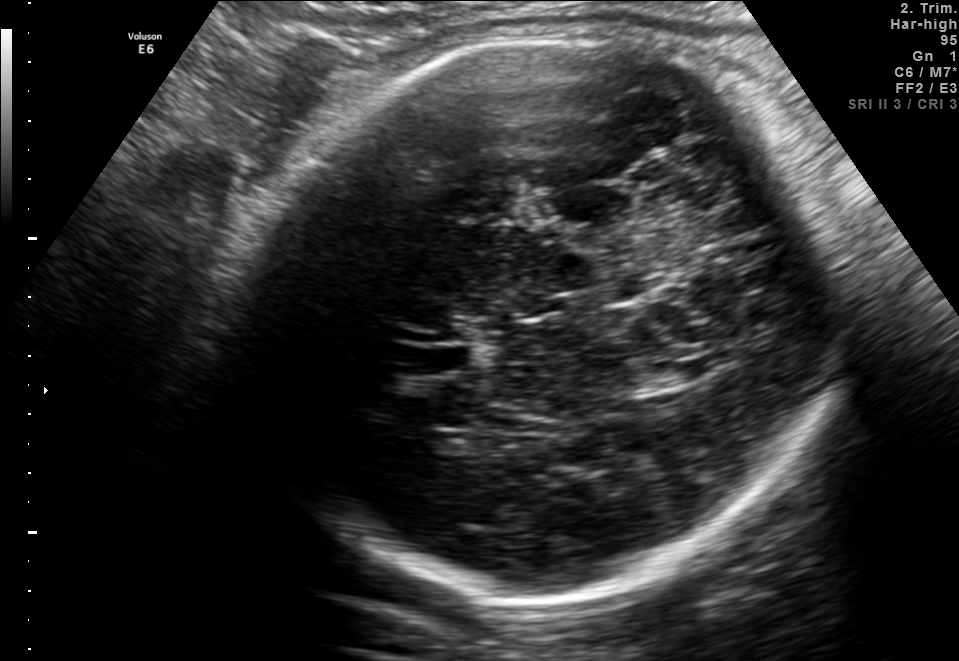
Fetal brain, trans-thalamic plane. Give [x1,y1,x2,y2] bounding boxes for each visible structure among: fetal head, CSP, LV.

Head: [231,37,842,602]
Lateral ventricle: [637,360,697,394]